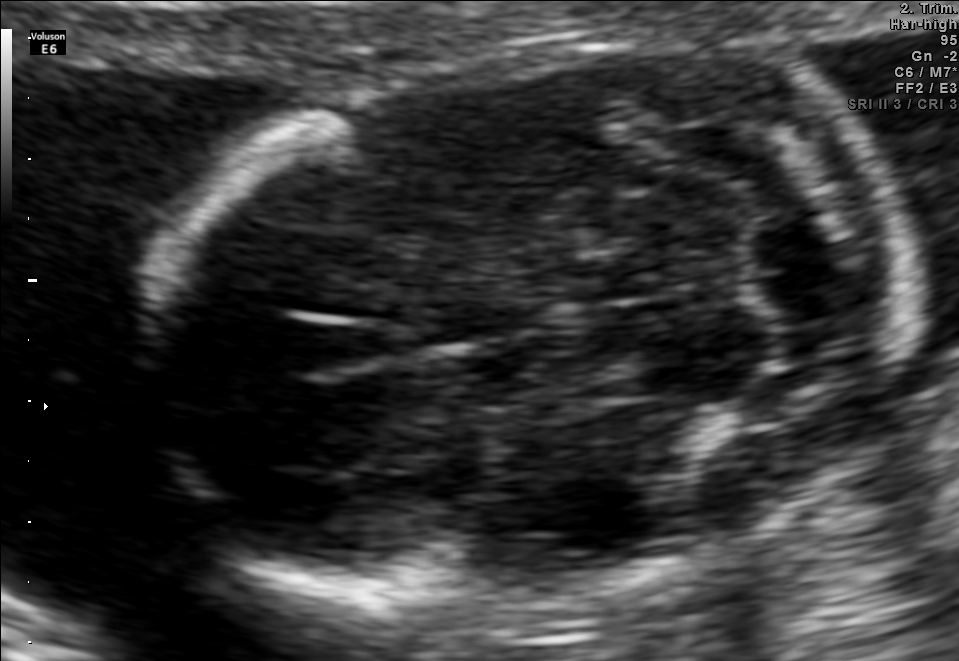
This is a 2D ultrasound frame. Does it show fetal abdomen, fetal brain, fetal femur, fetal thorax, maternal cervix, or other? If it's fetal brain and one of the three standard brain planes (trans-thalamic, trans-cerebellum, trans-ventricular), name which.

Fetal brain (trans-cerebellum plane)